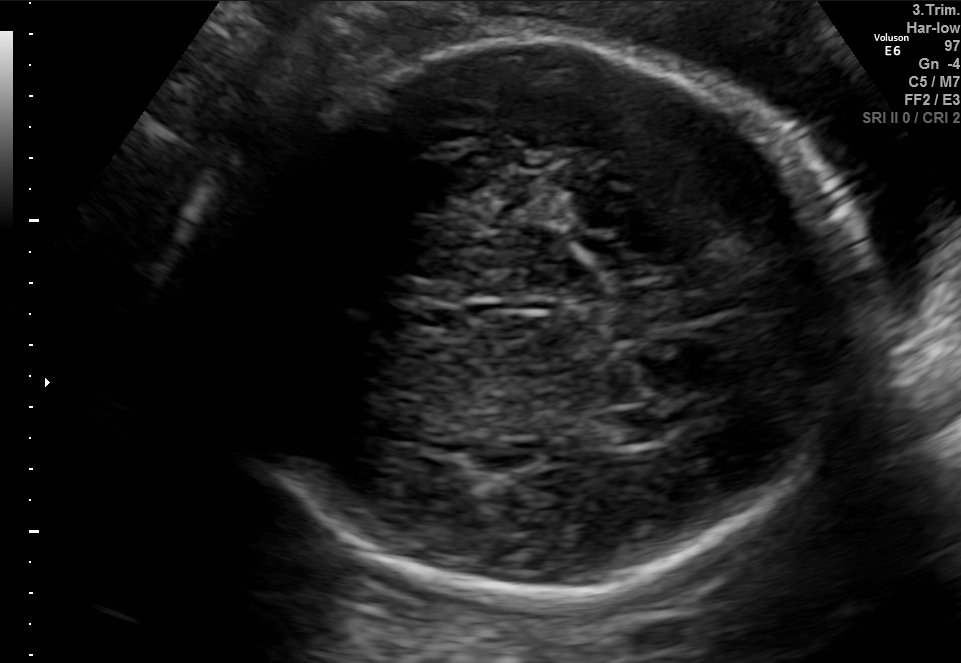
In this fetal brain, trans-thalamic plane, give the bounding box of the cavum septum pellucidum.

[404,306,468,330]